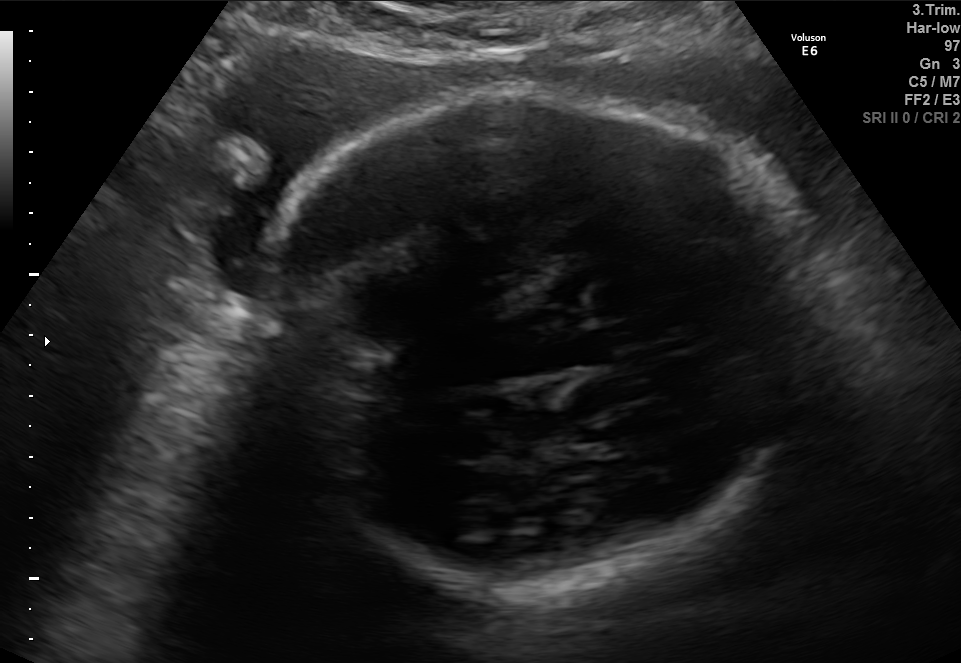
Fetal brain, trans-thalamic plane. Locate the fetal head and, if visible, the cavum septum pellucidum (CSP) and lateral ventricle (LV). Give bounding boxes as [x1,y1,x2,y2].

Head: [254,91,806,594]